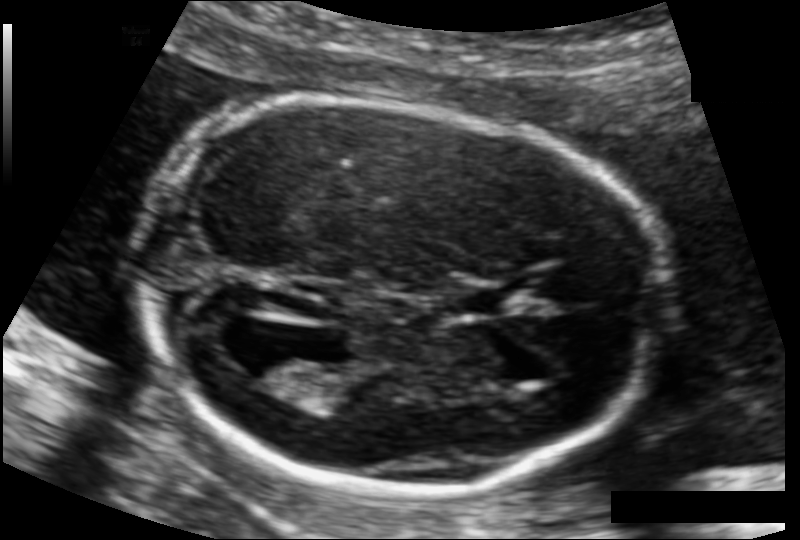
Fetal head ultrasound. Image width: 85.7 mm. Where is the fetal head?

Head bounding box: [143,98,657,491]